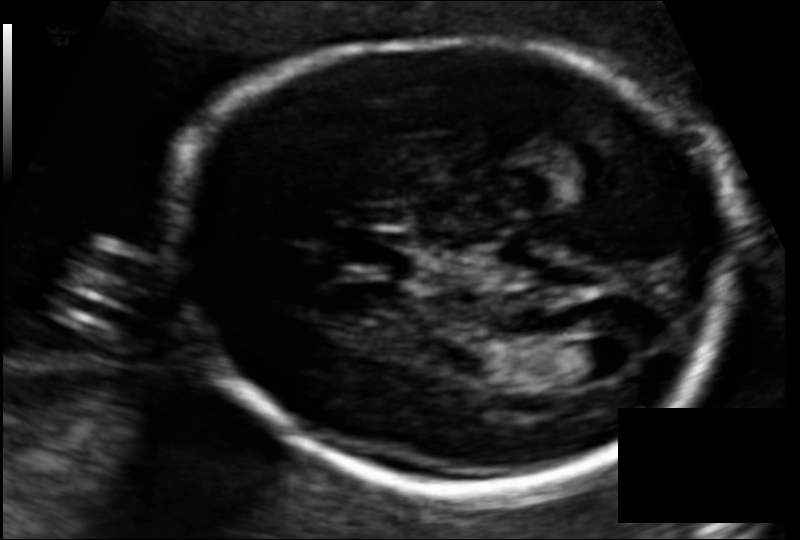
Fetal head ultrasound. Image width: 86.4 mm. Locate the fetal head and, if visible, the cavum septum pellucidum (CSP) and lateral ventricle (LV). Give bounding boxes as [x1,y1,x2,y2].

Head: [164,40,729,487]
CSP: [342,228,416,277]
Lateral ventricle: [551,337,623,388]